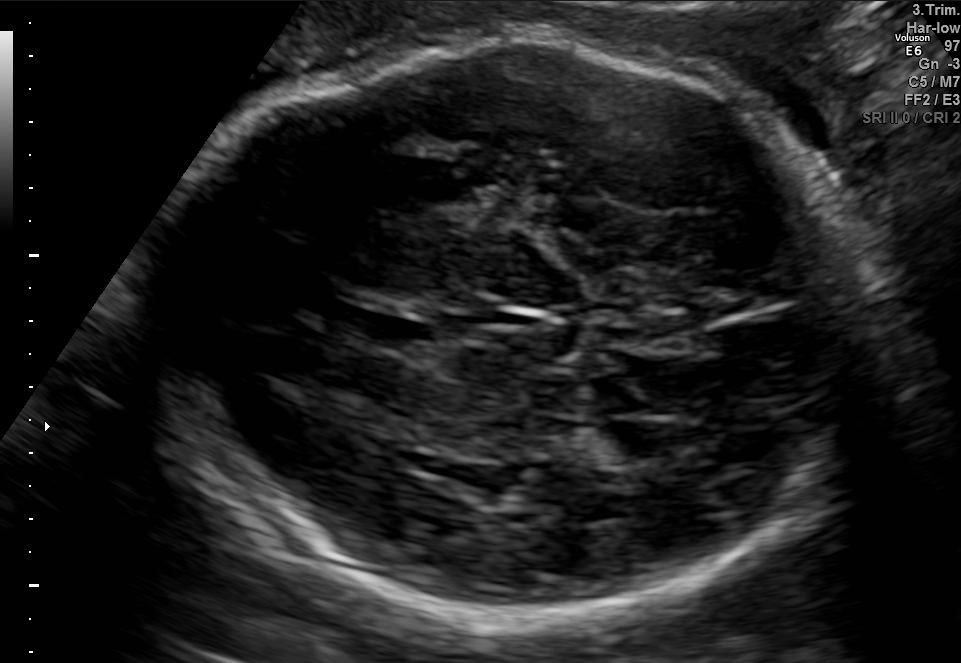
Fetal brain, trans-ventricular plane. Locate the fetal head.

Head: [148,38,887,625]